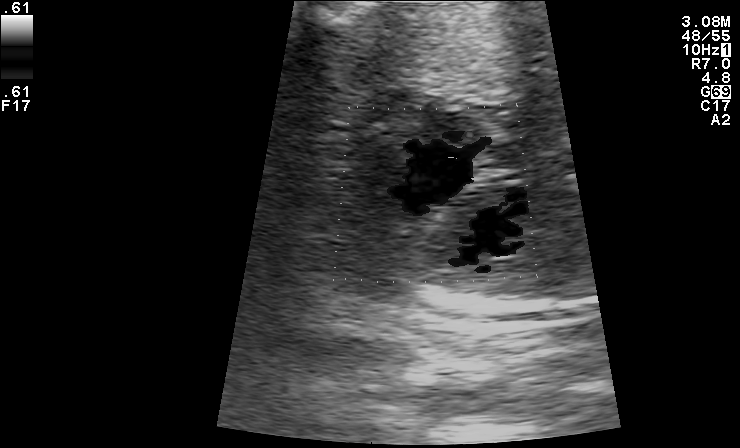
This is a 2D ultrasound frame. Does it show fetal abdomen, fetal brain, fetal femur, fetal thorax, maternal cervix, or other? If it's fetal brain and one of the three standard brain planes (trans-thalamic, trans-cerebellum, trans-ventricular), name which.

Other